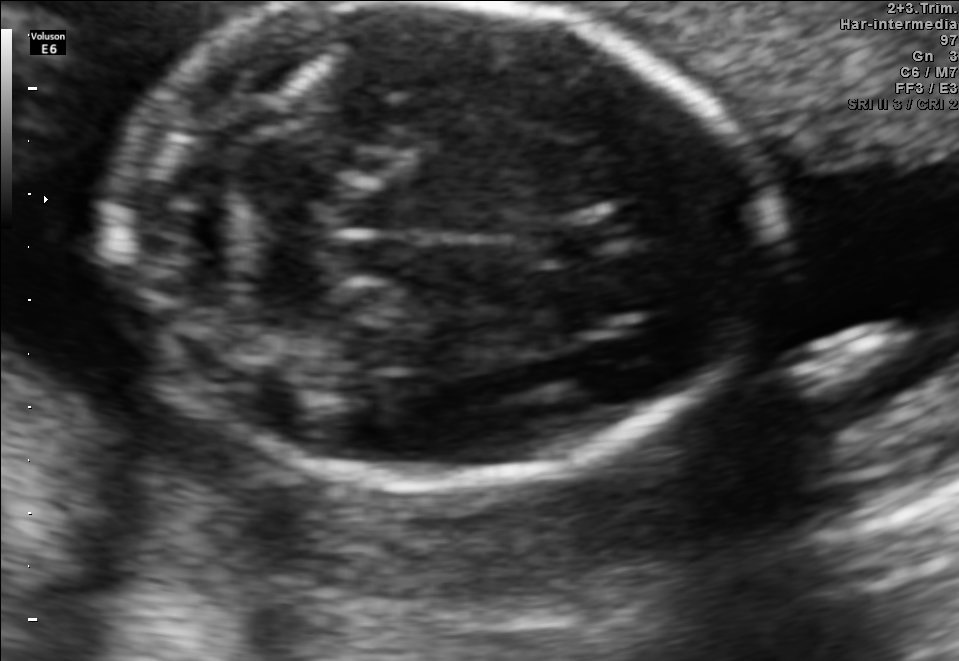
In this fetal brain, trans-cerebellum plane, give the bounding box of the fetal head.

[108,5,763,482]